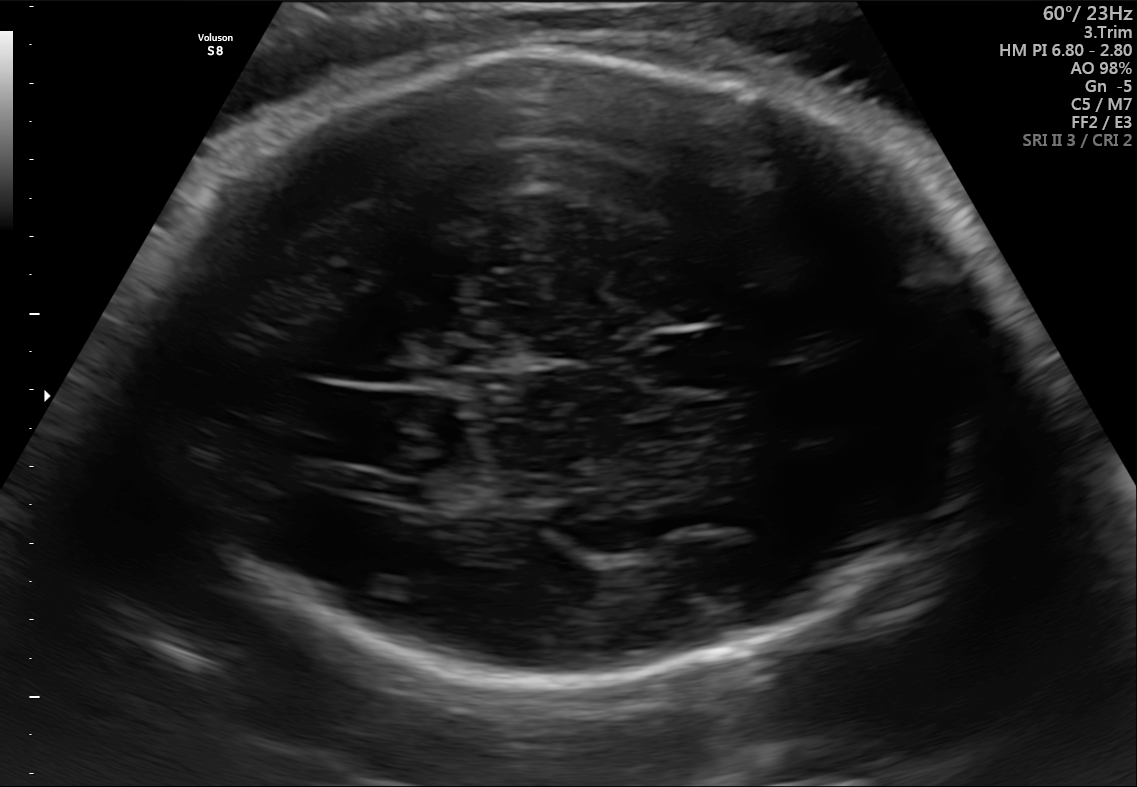
Fetal brain, trans-thalamic plane. Locate the cavum septum pellucidum.

CSP: [648,334,741,388]